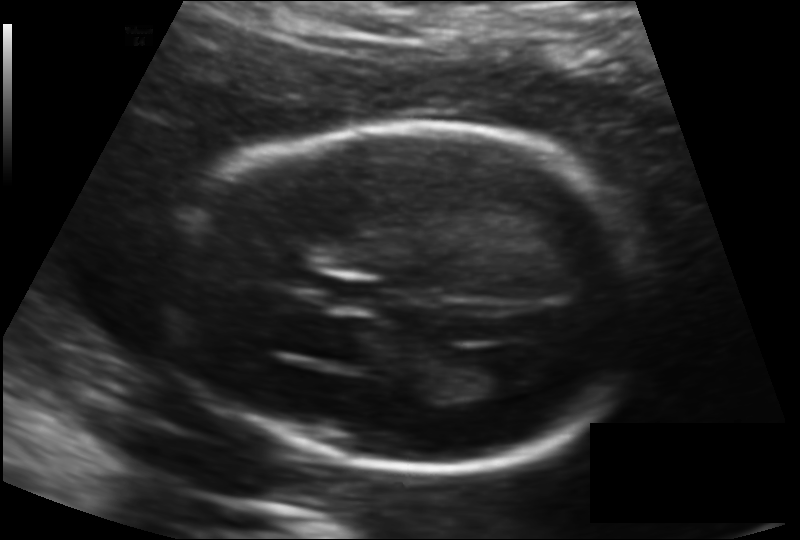
Fetal head ultrasound. Image width: 108.1 mm. Locate the fetal head.

Head: [166,123,649,469]